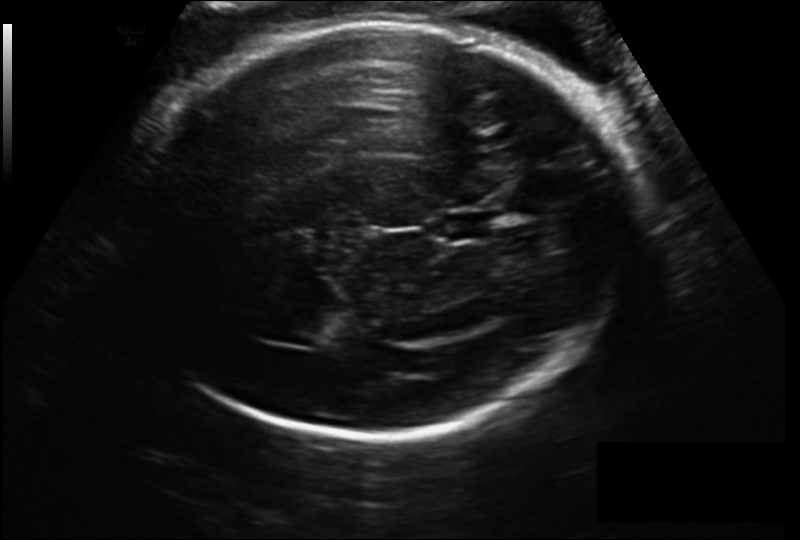
Fetal head ultrasound. Image width: 164.9 mm. Where is the lateral ventricle?

Lateral ventricle bounding box: [275,309,330,348]